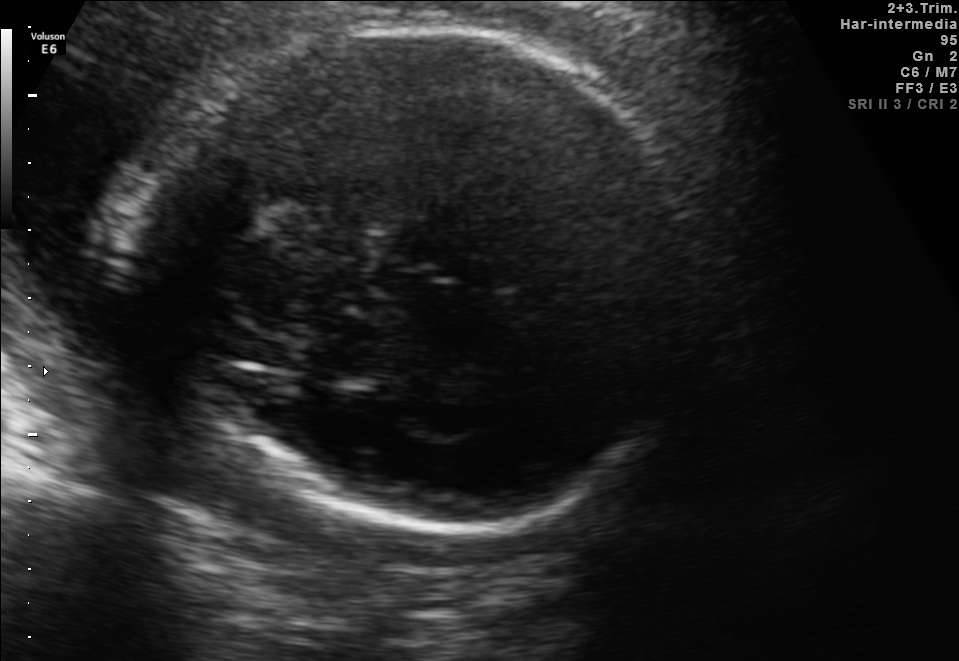
Fetal brain, trans-thalamic plane. Where is the fetal head?

Head bounding box: [135,22,698,531]